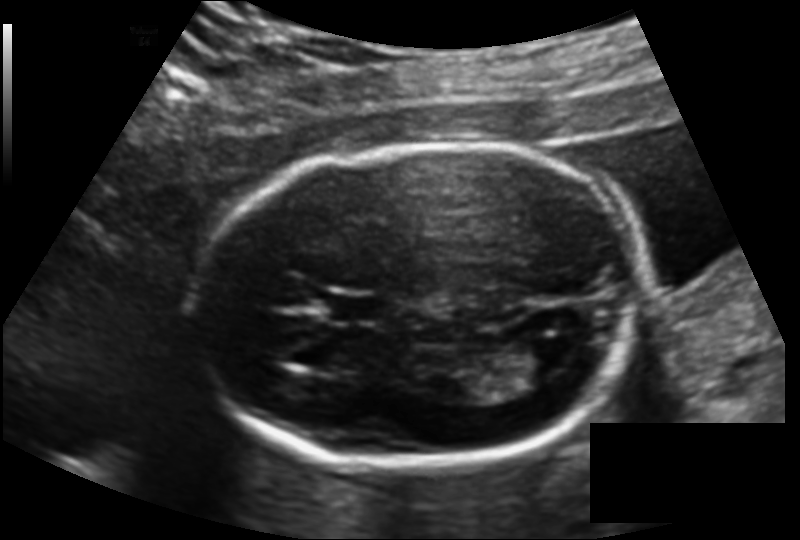
In this fetal head ultrasound, give the bounding box of the lateral ventricle. Image width: 109.3 mm.

[510,322,585,387]